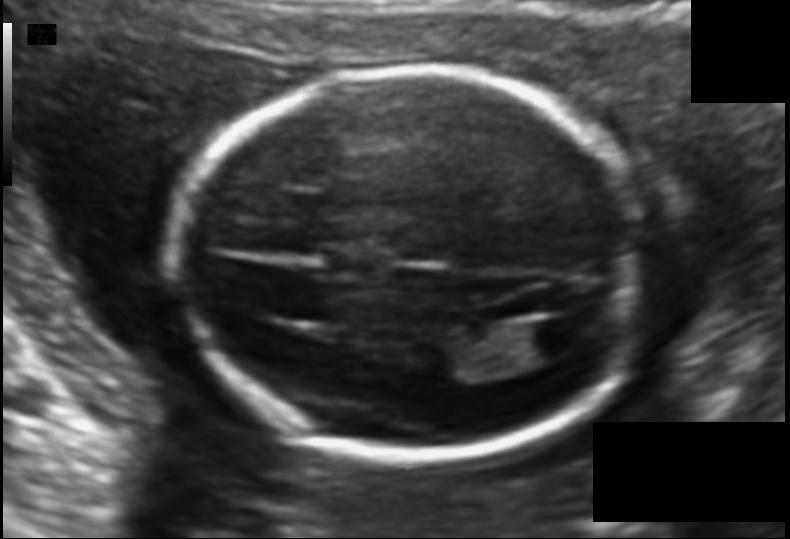
Fetal head ultrasound. Image width: 95.9 mm. Locate the fetal head.

Head: [178,68,653,459]